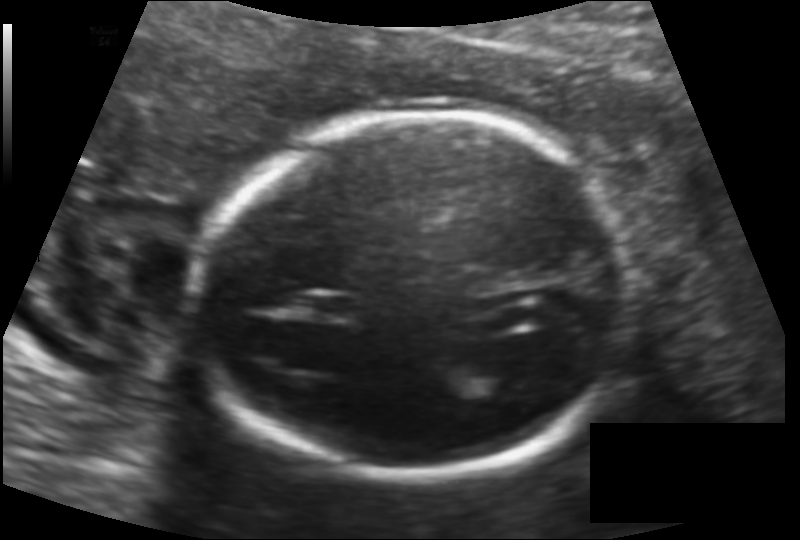
Estimate the fetal head circumference from this 2D ultrasound. Image width: 104.4 mm.

Head circumference: 169.5 mm.